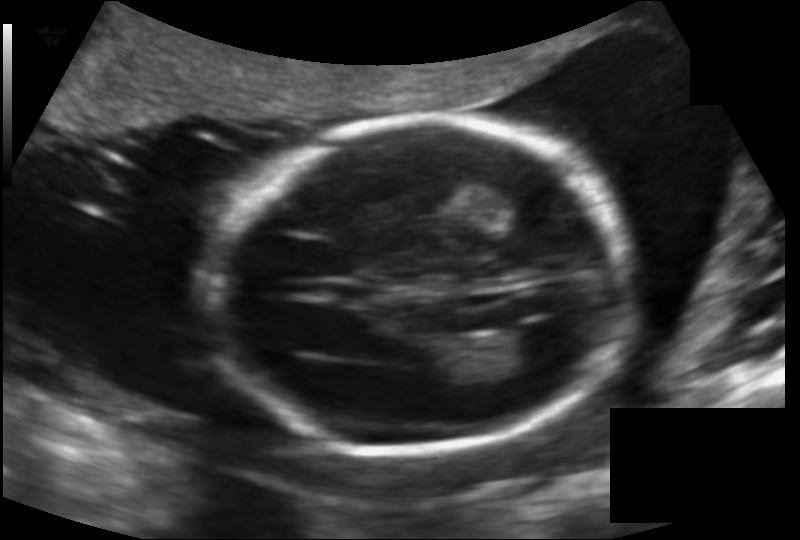
Estimate the fetal head circumference from this 2D ultrasound. Image width: 113.7 mm.

Head circumference: 175.0 mm.